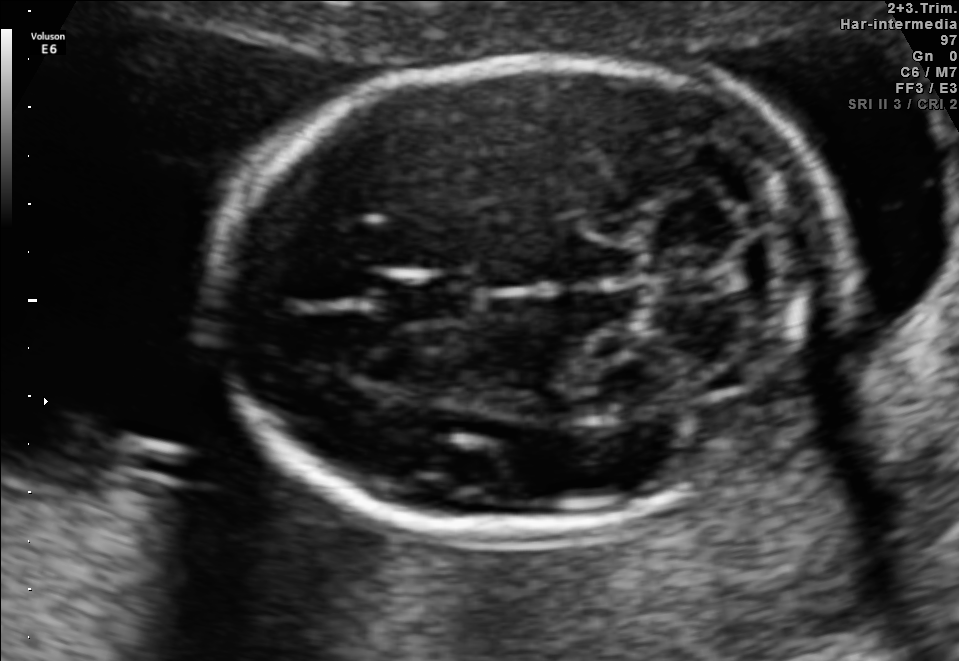
Fetal brain, trans-cerebellum plane. Give [x1,y1,x2,y2] bounding boxes for each visible structure among: fetal head, CSP, LV.

Head: [204,57,845,526]
CSP: [377,269,483,327]